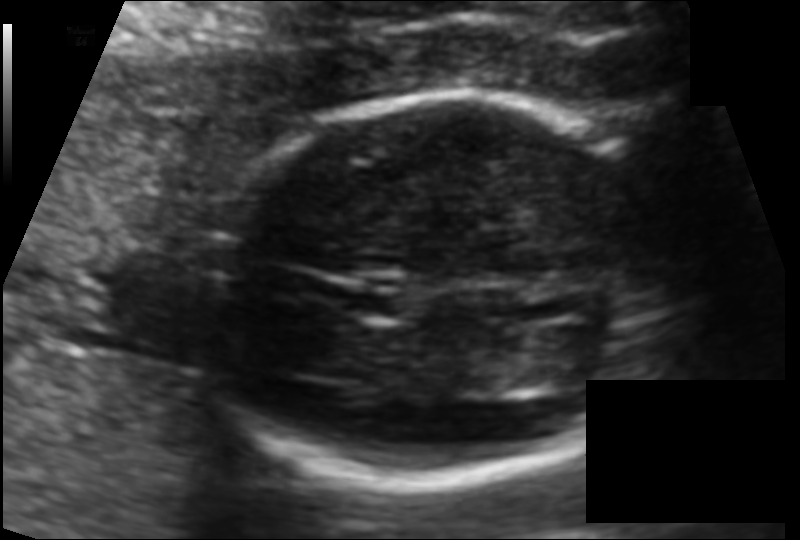
Measure the fetal head circumference shown in this ultrasound image. Image width: 80.0 mm.

Head circumference: 142.2 mm.